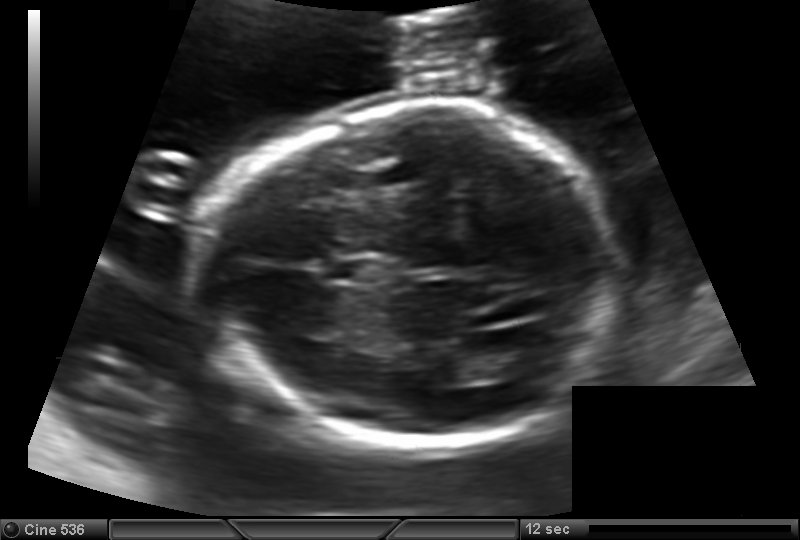
Fetal head ultrasound. Image width: 115.2 mm. Give [x1,y1,x2,y2] bounding boxes for each visible structure among: fetal head, CSP, LV.

Head: [201,104,619,449]
CSP: [335,259,379,282]
Lateral ventricle: [482,339,550,382]